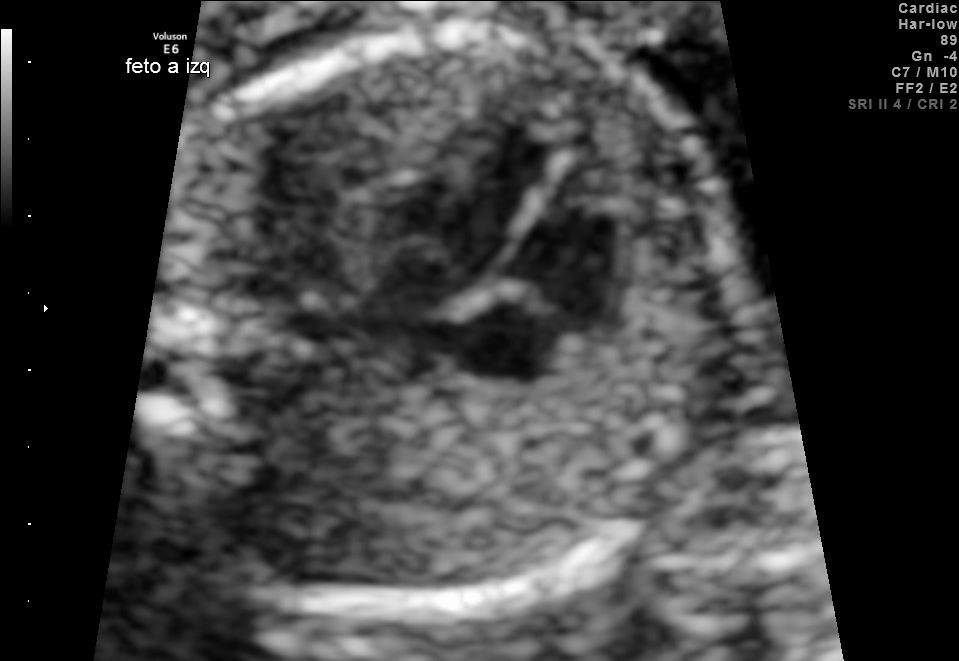
Which standard ultrasound plane is shown: fetal abdomen, fetal brain, fetal femur, fetal thorax, maternal cervix, or other? If it's fetal brain and one of the three standard brain planes (trans-thalamic, trans-cerebellum, trans-ventricular), name which.

Fetal thorax